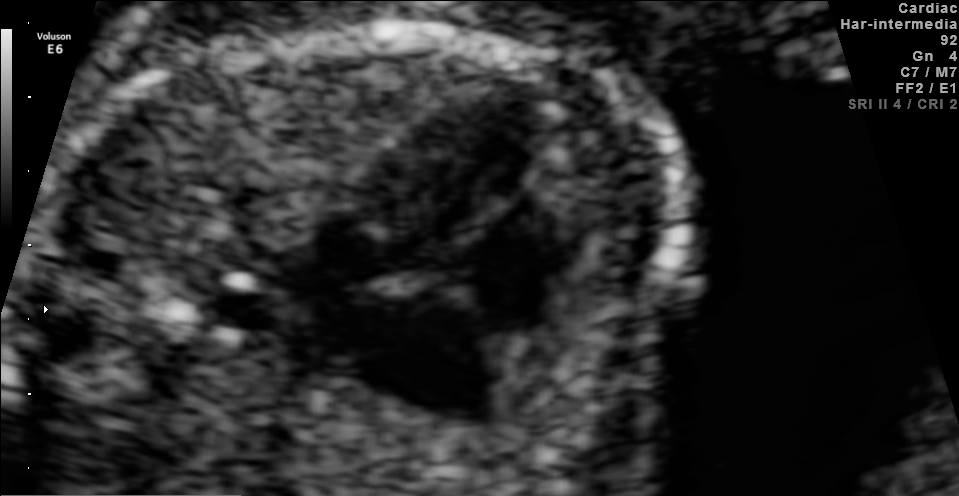
Identify the standard plane in this ultrasound image: fetal abdomen, fetal brain, fetal femur, fetal thorax, maternal cervix, or other. If it's fetal brain and one of the three standard brain planes (trans-thalamic, trans-cerebellum, trans-ventricular), name which.

Fetal thorax